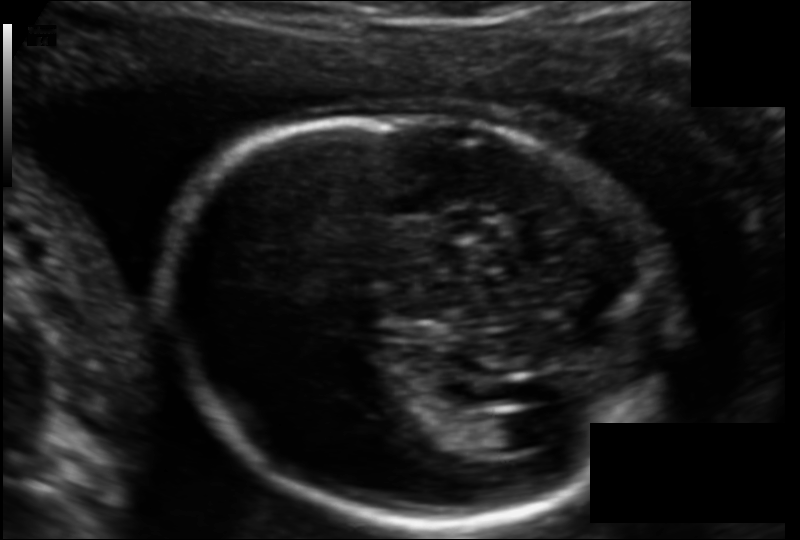
Fetal head ultrasound. Image width: 98.5 mm. Locate the fetal head and, if visible, the cavum septum pellucidum (CSP) and lateral ventricle (LV). Give bounding boxes as [x1,y1,x2,y2].

Head: [172,113,668,524]
Lateral ventricle: [472,413,540,454]